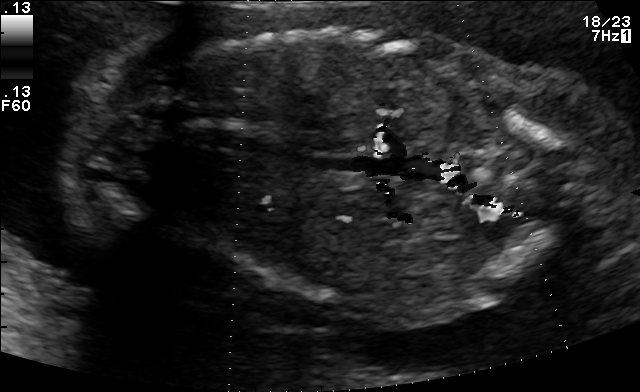
Which standard ultrasound plane is shown: fetal abdomen, fetal brain, fetal femur, fetal thorax, maternal cervix, or other? If it's fetal brain and one of the three standard brain planes (trans-thalamic, trans-cerebellum, trans-ventricular), name which.

Other